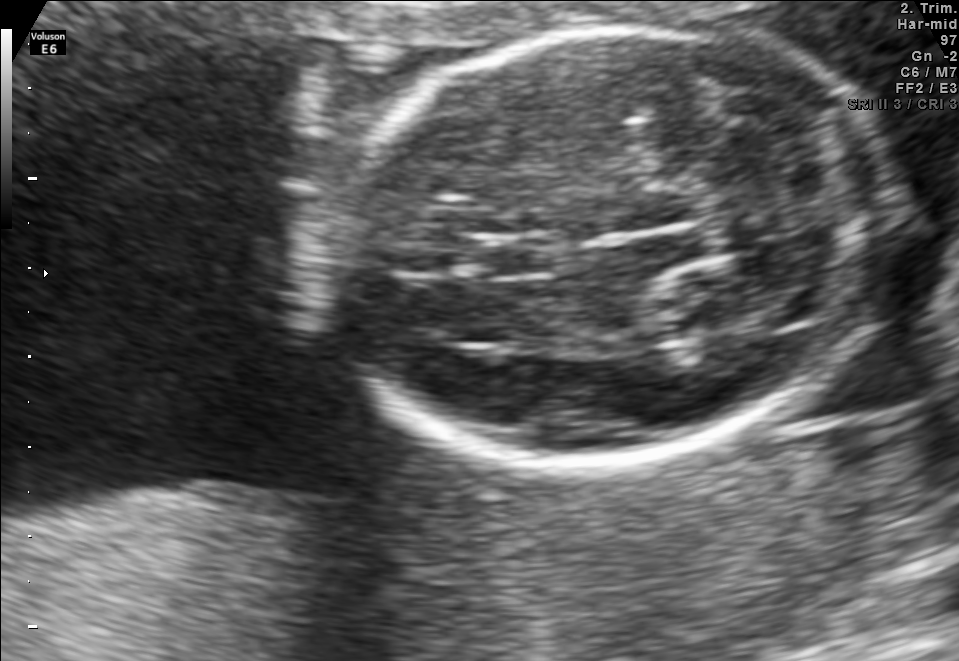
In this fetal brain, trans-thalamic plane, give bounding boxes for the head outline, cavum septum pellucidum (CSP), and lateral ventricle (LV), where visible.

Head: [317,30,898,461]
CSP: [475,236,559,276]